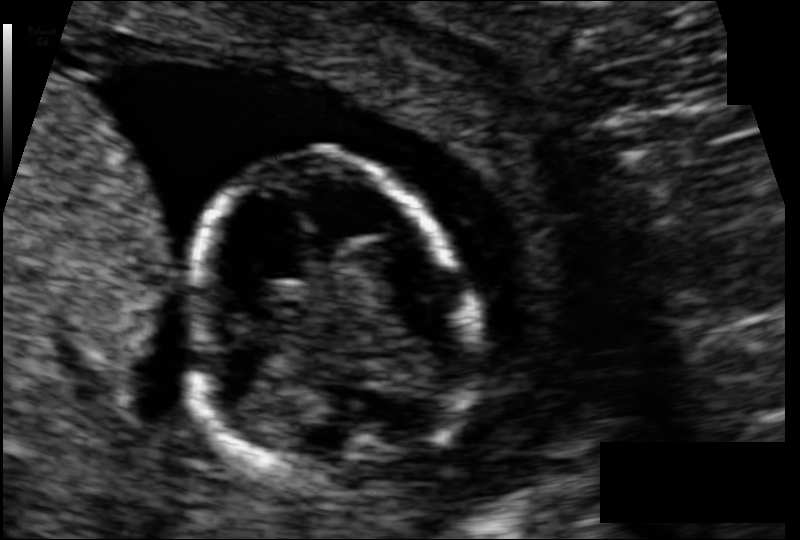
What is the fetal head circumference? Image width is 60.7 mm.

78.3 mm